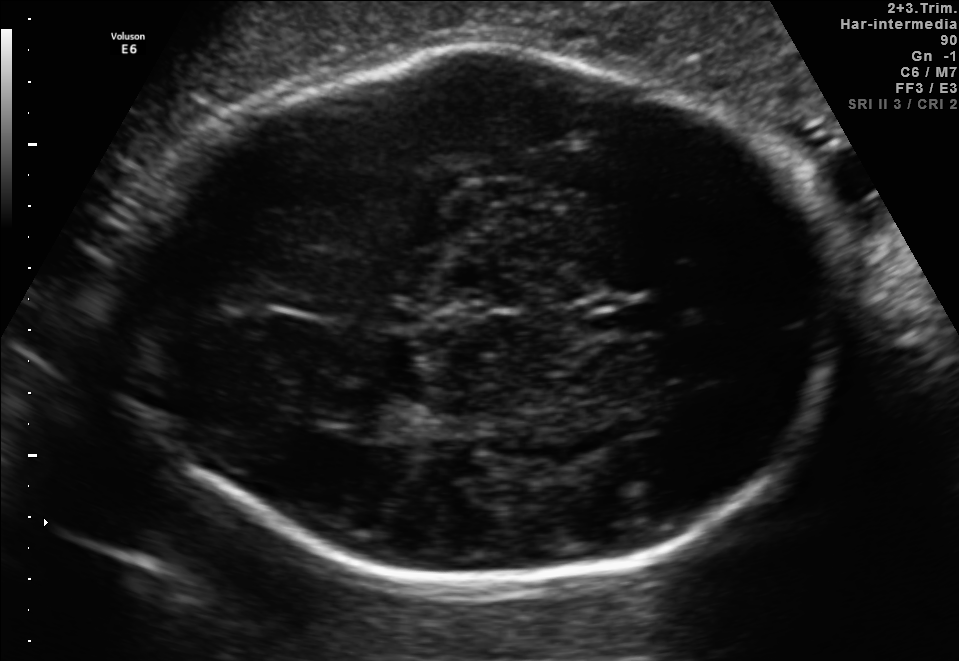
Fetal brain, trans-thalamic plane. Locate the cavum septum pellucidum.

CSP: [578,296,659,340]